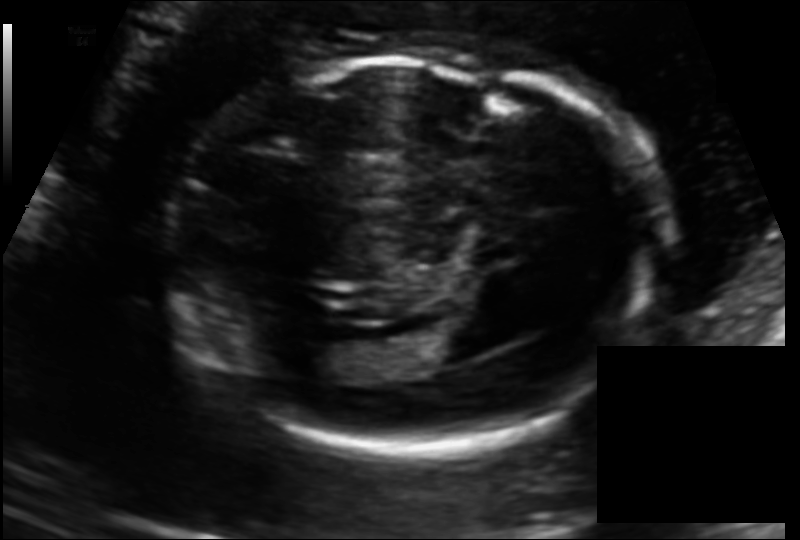
Fetal head ultrasound. Image width: 100.0 mm. Give [x1,y1,x2,y2] bounding boxes for each visible structure among: fetal head, CSP, LV.

Head: [169,60,653,450]